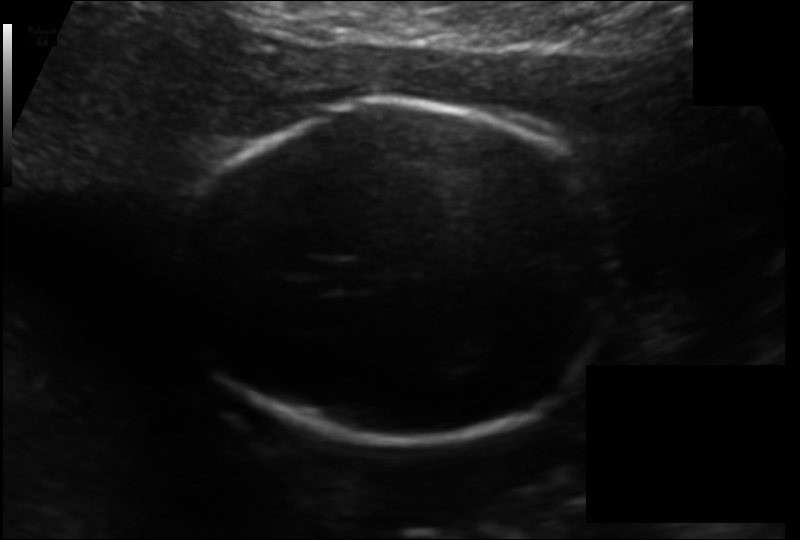
Fetal head ultrasound. Image width: 106.3 mm. Locate the fetal head.

Head: [184,100,624,442]